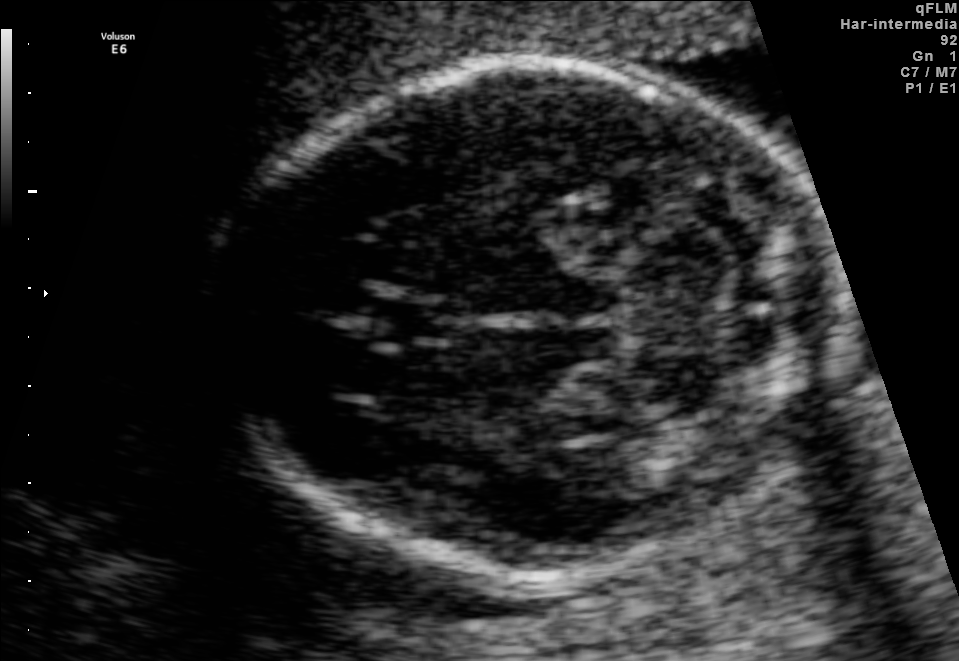
In this fetal brain, trans-cerebellum plane, give bounding boxes for the head outline, cavum septum pellucidum (CSP), and lateral ventricle (LV), where visible.

Head: [229,64,838,575]
CSP: [371,297,452,345]